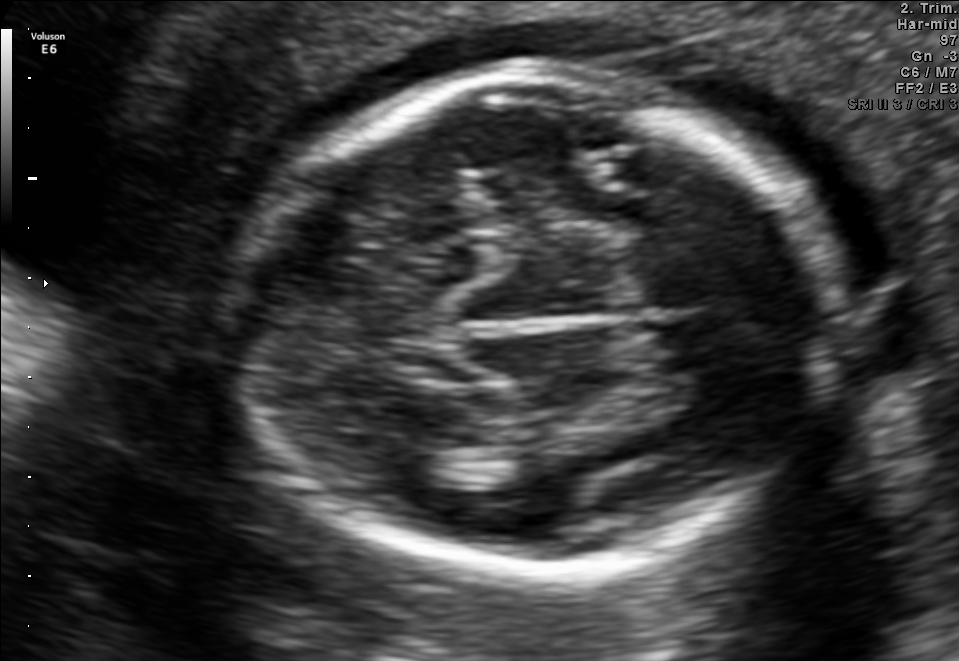
In this fetal brain, trans-thalamic plane, give the bounding box of the fetal head.

[233,78,838,569]